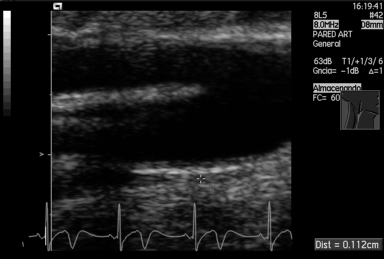
Which standard ultrasound plane is shown: fetal abdomen, fetal brain, fetal femur, fetal thorax, maternal cervix, or other? If it's fetal brain and one of the three standard brain planes (trans-thalamic, trans-cerebellum, trans-ventricular), name which.

Other